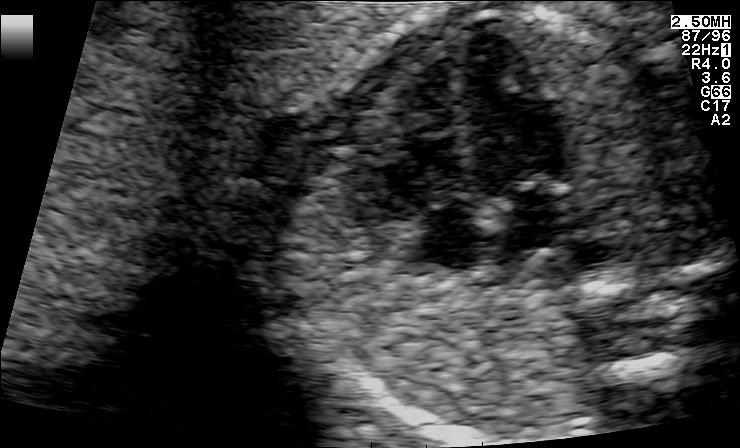
Classify this ultrasound image as one of these — fetal abdomen, fetal brain, fetal femur, fetal thorax, maternal cervix, or other. If it's fetal brain and one of the three standard brain planes (trans-thalamic, trans-cerebellum, trans-ventricular), name which.

Fetal thorax